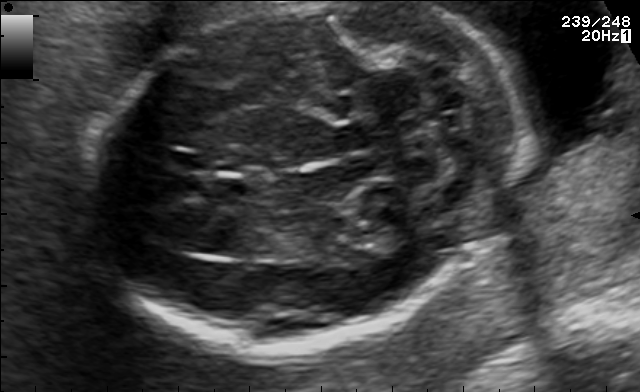
Fetal brain, trans-cerebellum plane. Give [x1,y1,x2,y2] bounding boxes for each visible structure among: fetal head, CSP, LV.

Head: [88,2,505,352]